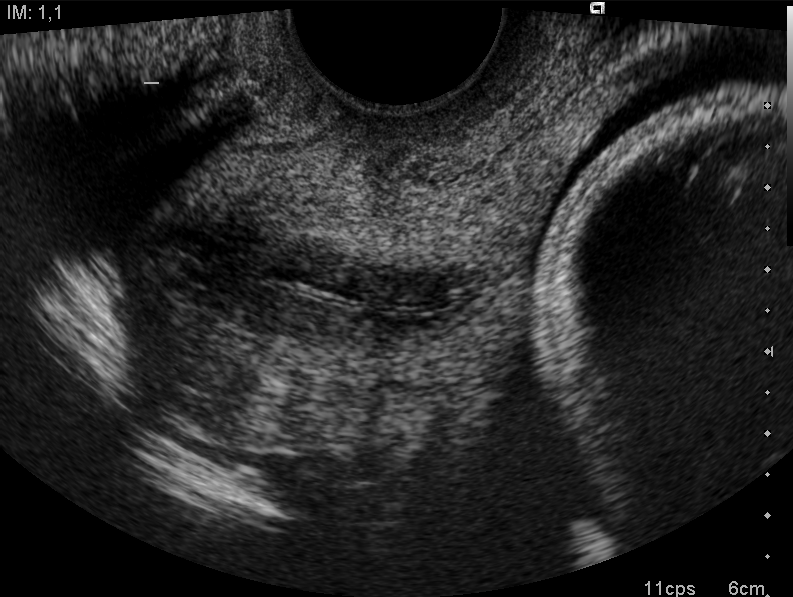
Which standard ultrasound plane is shown: fetal abdomen, fetal brain, fetal femur, fetal thorax, maternal cervix, or other? If it's fetal brain and one of the three standard brain planes (trans-thalamic, trans-cerebellum, trans-ventricular), name which.

Maternal cervix